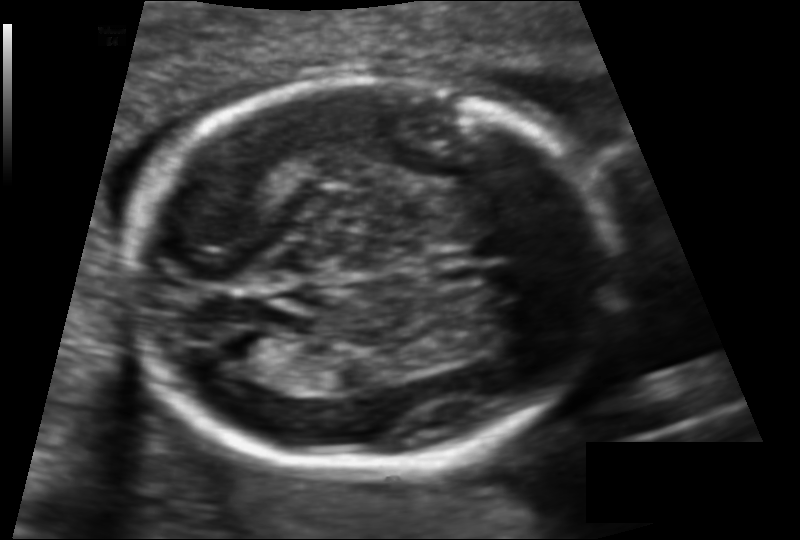
Fetal head ultrasound. Image width: 94.9 mm. Give [x1,y1,x2,y2] bounding boxes for each visible structure among: fetal head, CSP, LV.

Head: [123,75,615,465]
Lateral ventricle: [208,322,283,377]